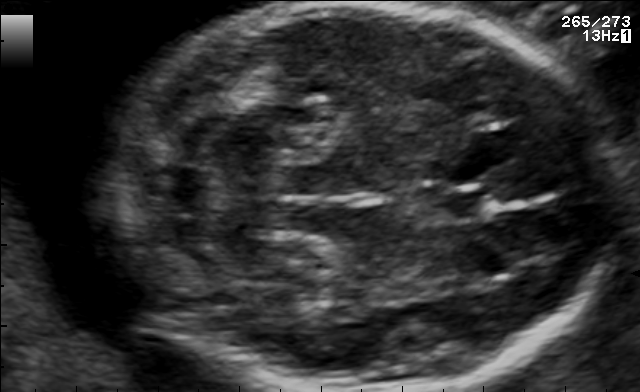
Fetal brain, trans-cerebellum plane. Locate the fetal head.

Head: [105,3,618,390]